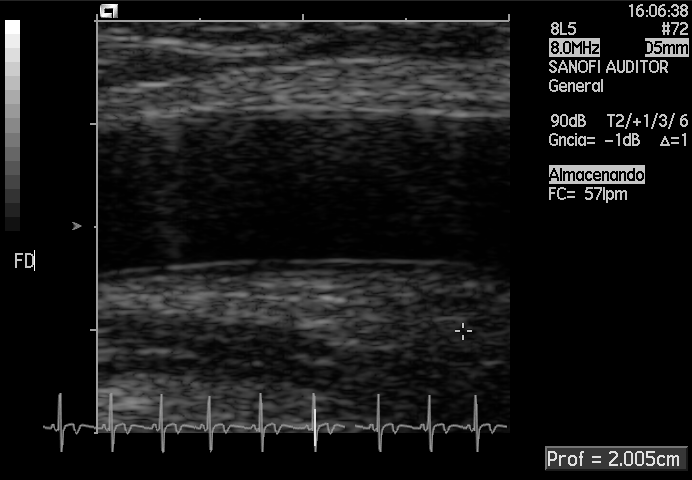
This is a 2D ultrasound frame. Does it show fetal abdomen, fetal brain, fetal femur, fetal thorax, maternal cervix, or other? If it's fetal brain and one of the three standard brain planes (trans-thalamic, trans-cerebellum, trans-ventricular), name which.

Other